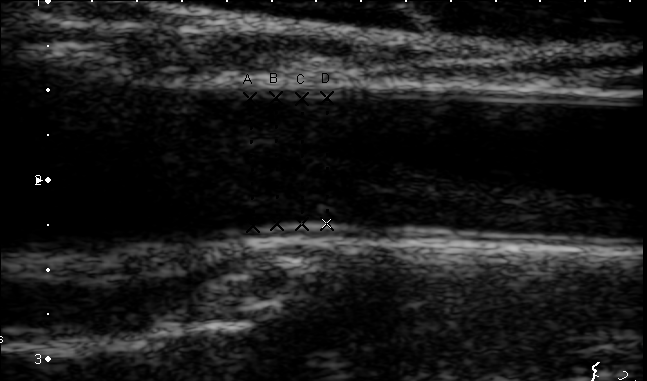
Which standard ultrasound plane is shown: fetal abdomen, fetal brain, fetal femur, fetal thorax, maternal cervix, or other? If it's fetal brain and one of the three standard brain planes (trans-thalamic, trans-cerebellum, trans-ventricular), name which.

Other